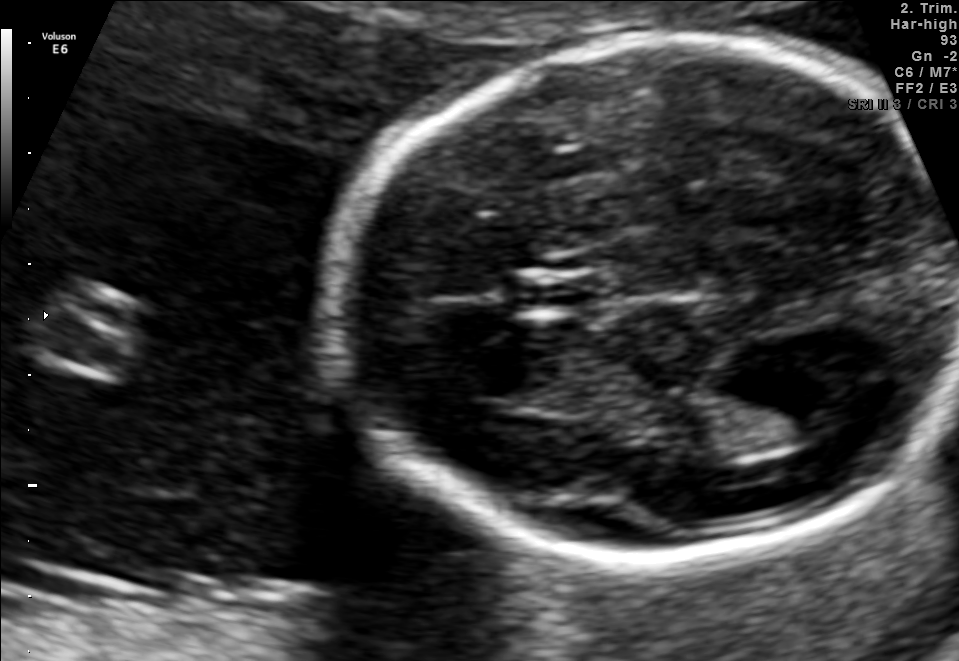
Fetal brain, trans-thalamic plane. Locate the lateral ventricle.

Lateral ventricle: [696,373,843,467]